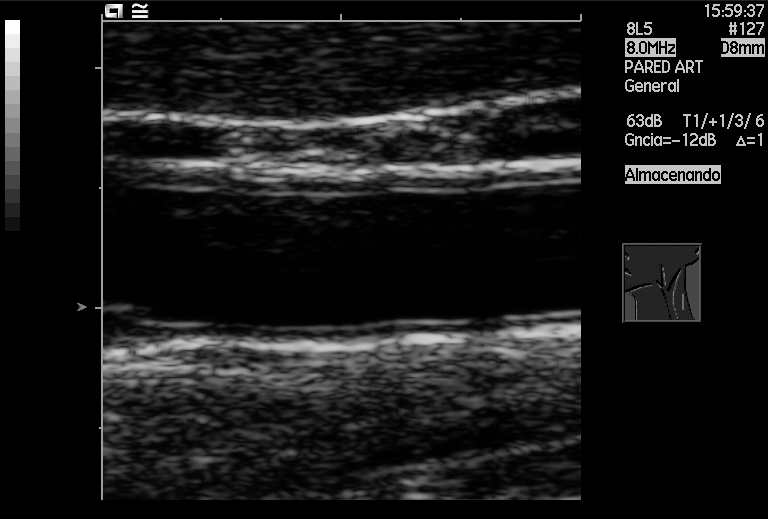
Classify this ultrasound image as one of these — fetal abdomen, fetal brain, fetal femur, fetal thorax, maternal cervix, or other. If it's fetal brain and one of the three standard brain planes (trans-thalamic, trans-cerebellum, trans-ventricular), name which.

Other